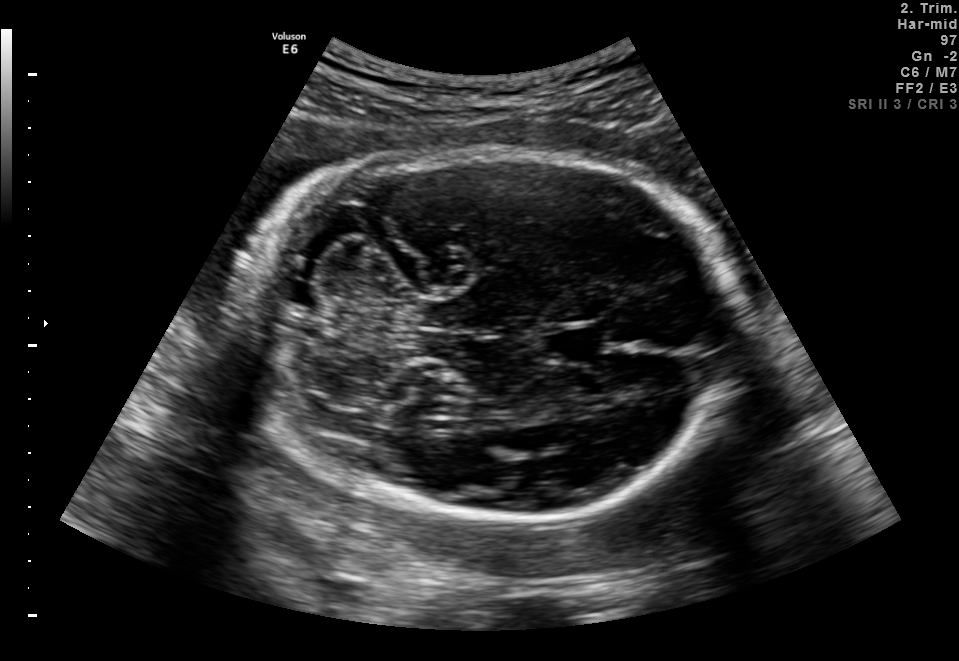
Fetal brain, trans-cerebellum plane. Give [x1,y1,x2,y2] bounding boxes for each visible structure among: fetal head, CSP, LV.

Head: [239,150,740,521]
CSP: [542,322,610,367]